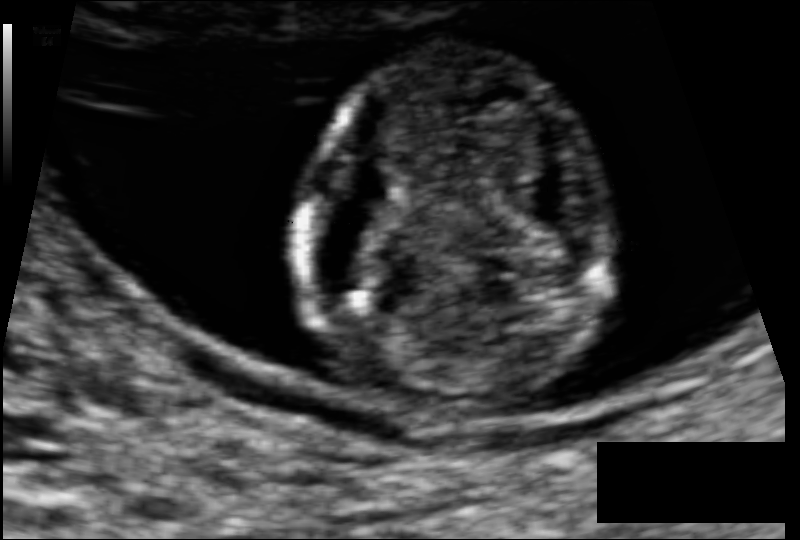
Fetal head ultrasound. Image width: 59.5 mm. Give [x1,y1,x2,y2] bounding boxes for each visible structure among: fetal head, CSP, LV.

Head: [301,50,604,408]